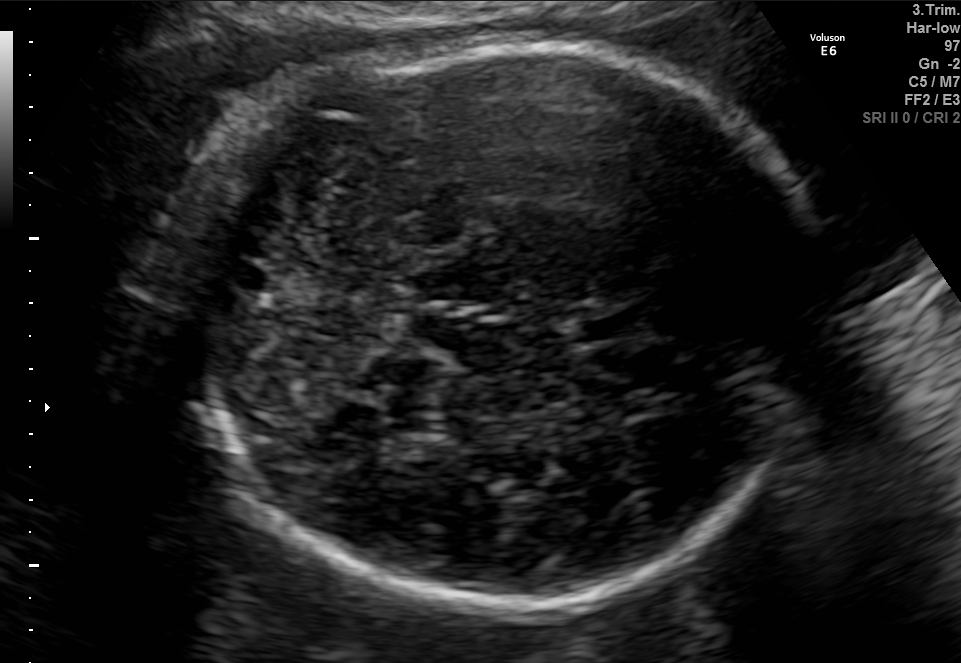
In this fetal brain, trans-cerebellum plane, give the bounding box of the fetal head.

[220,48,805,615]